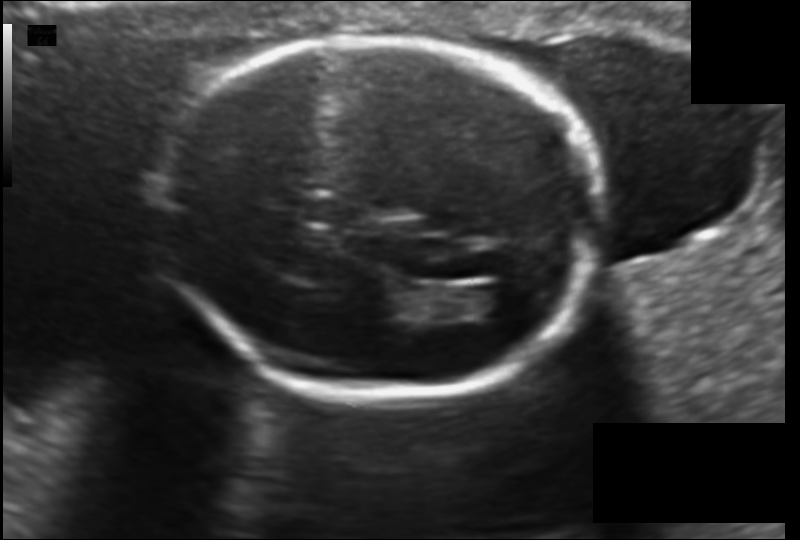
Fetal head ultrasound. Image width: 104.2 mm. Locate the fetal head and, if visible, the cavum septum pellucidum (CSP) and lateral ventricle (LV). Give bounding boxes as [x1,y1,x2,y2].

Head: [158,39,598,398]
CSP: [298,189,350,228]
Lateral ventricle: [469,284,521,320]